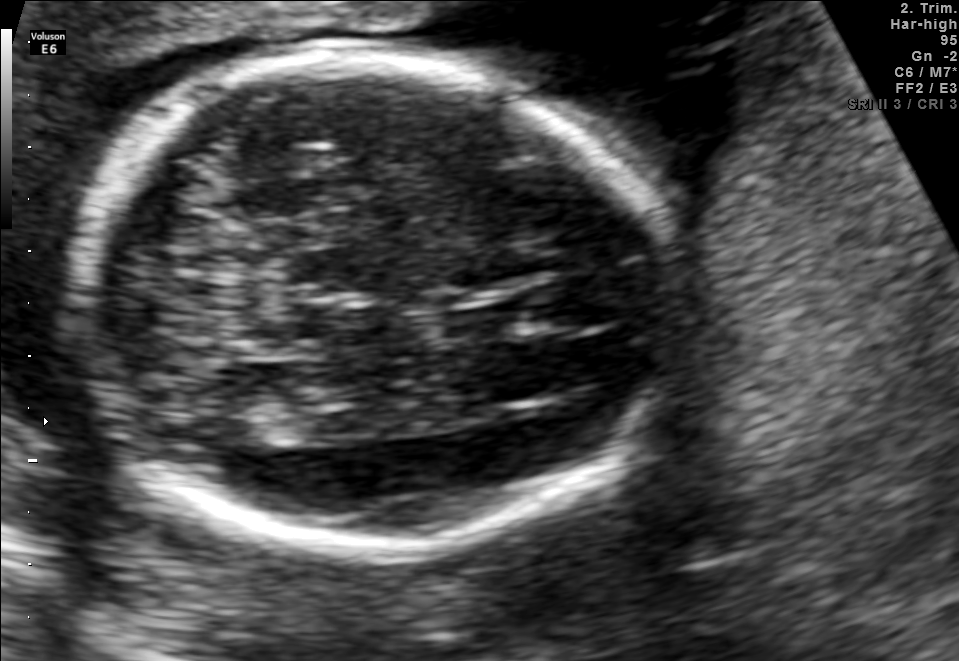
In this fetal brain, trans-thalamic plane, give bounding boxes for the head outline, cavum septum pellucidum (CSP), and lateral ventricle (LV), where visible.

Head: [71,56,688,555]